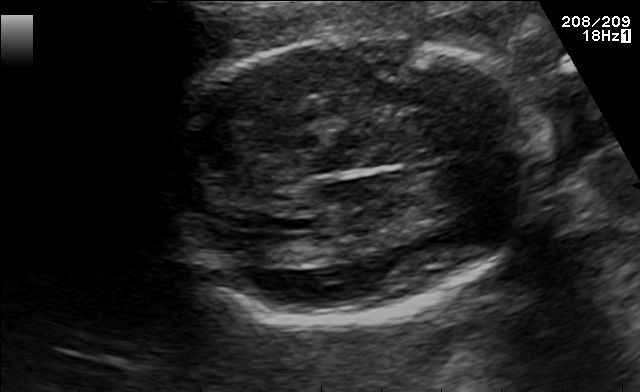
Fetal brain, trans-thalamic plane. Locate the fetal head and, if visible, the cavum septum pellucidum (CSP) and lateral ventricle (LV). Give bounding boxes as [x1,y1,x2,y2].

Head: [163,34,545,317]
Lateral ventricle: [246,234,314,264]